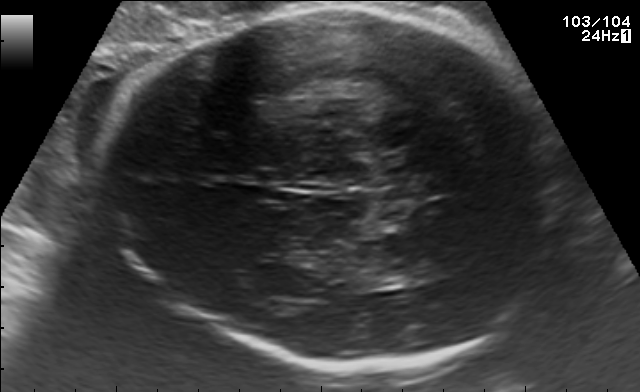
Classify this ultrasound image as one of these — fetal abdomen, fetal brain, fetal femur, fetal thorax, maternal cervix, or other. If it's fetal brain and one of the three standard brain planes (trans-thalamic, trans-cerebellum, trans-ventricular), name which.

Fetal brain (trans-thalamic plane)